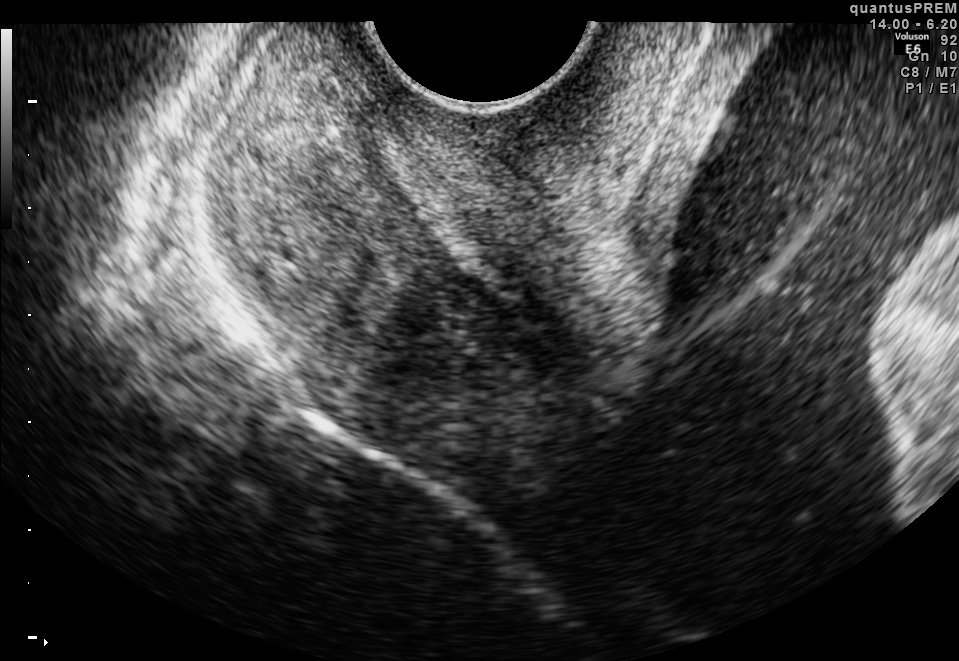
Identify the standard plane in this ultrasound image: fetal abdomen, fetal brain, fetal femur, fetal thorax, maternal cervix, or other. If it's fetal brain and one of the three standard brain planes (trans-thalamic, trans-cerebellum, trans-ventricular), name which.

Maternal cervix